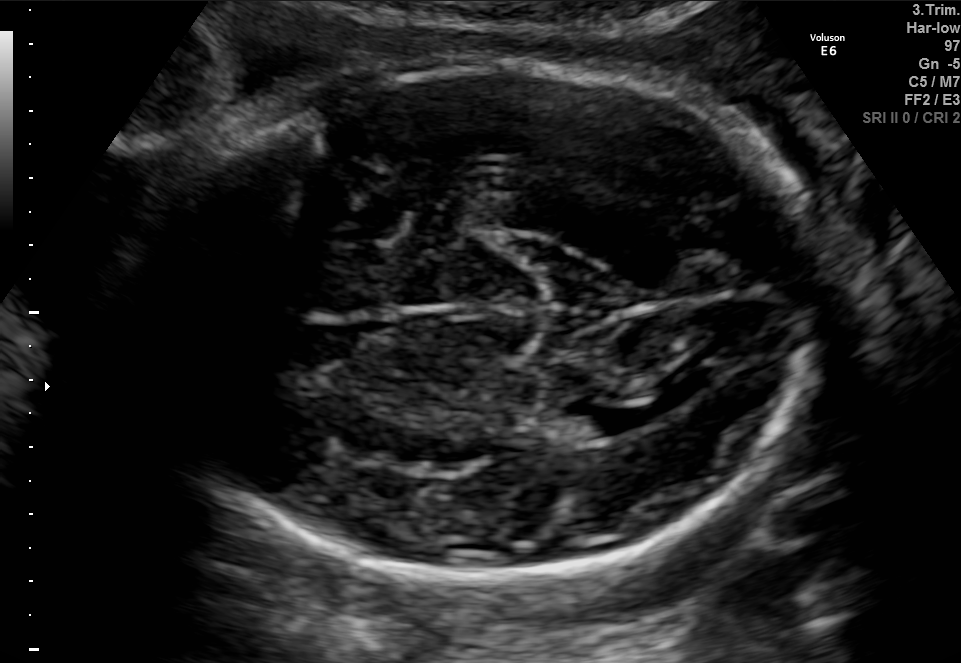
Fetal brain, trans-thalamic plane. Where is the lateral ventricle?

Lateral ventricle bounding box: [571,398,648,444]